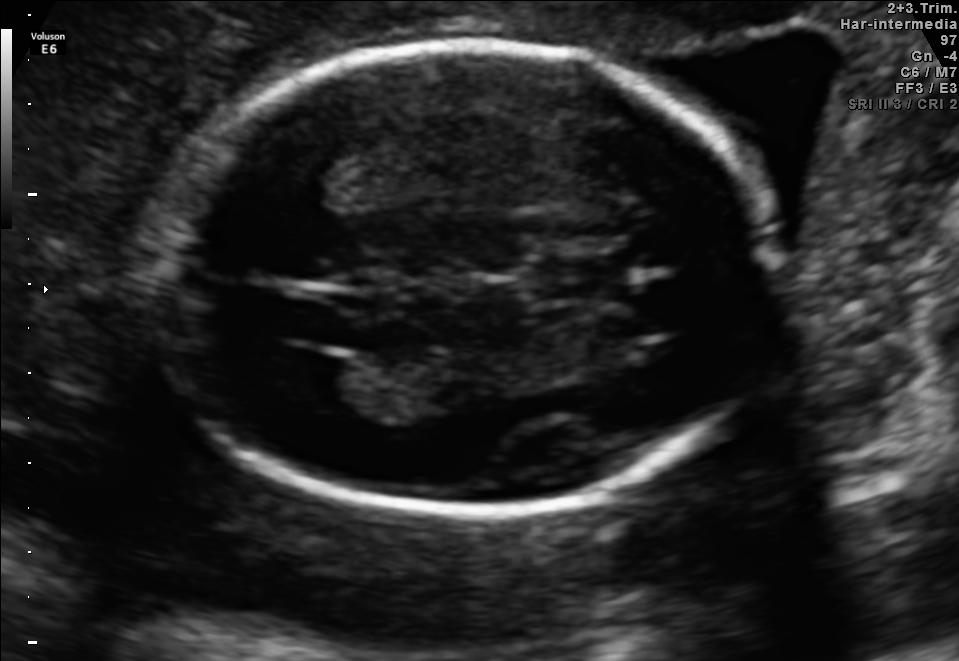
Fetal brain, trans-ventricular plane. Locate the lateral ventricle.

Lateral ventricle: [276,350,351,401]